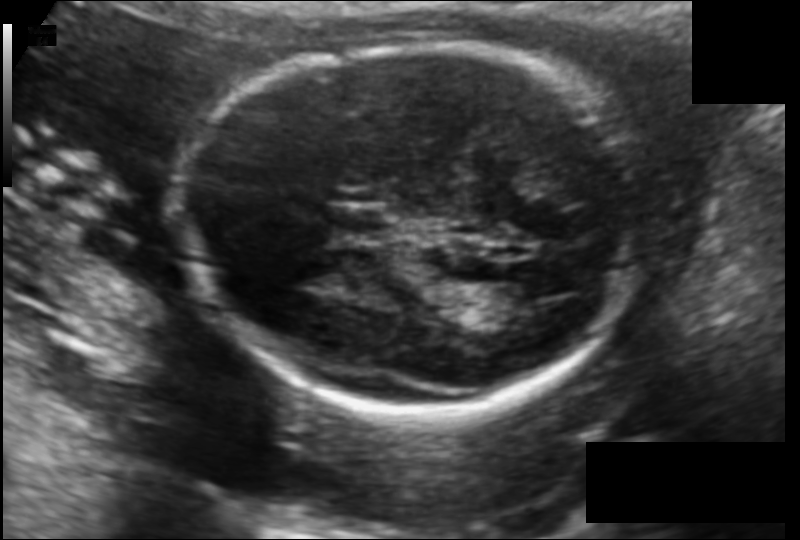
Fetal head ultrasound. Image width: 98.5 mm. Give [x1,y1,x2,y2] bounding boxes for each visible structure among: fetal head, CSP, LV.

Head: [186,46,634,414]
CSP: [331,207,387,241]